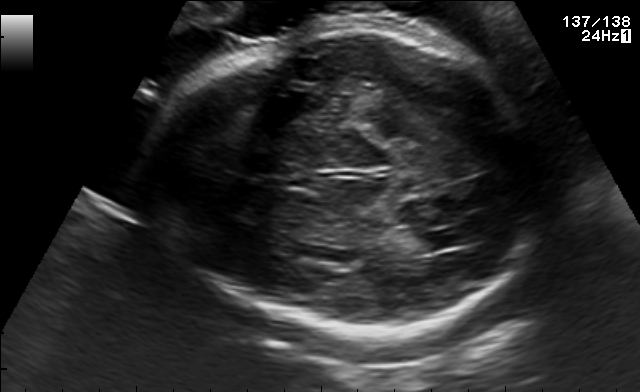
Fetal brain, trans-thalamic plane. Give [x1,y1,x2,y2] bounding boxes for each visible structure among: fetal head, CSP, LV.

Head: [151,24,539,342]
Lateral ventricle: [411,224,474,255]